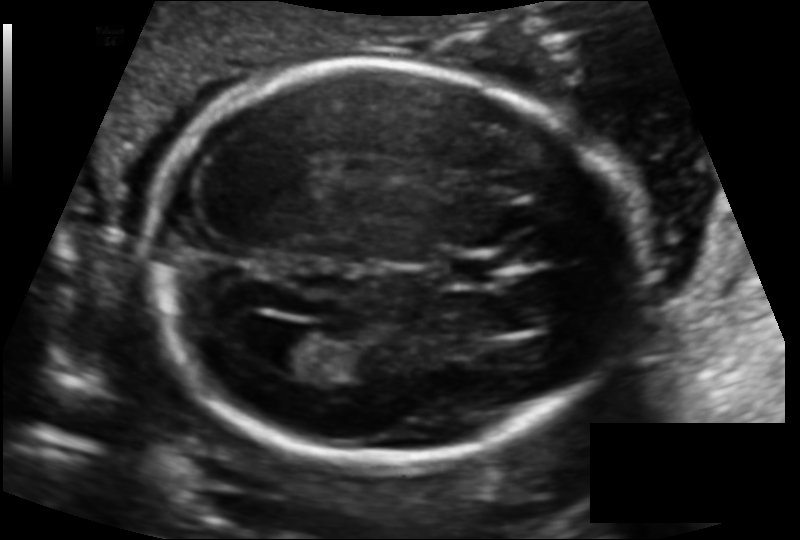
What is the fetal head circumference? Image width is 100.1 mm.

181.6 mm